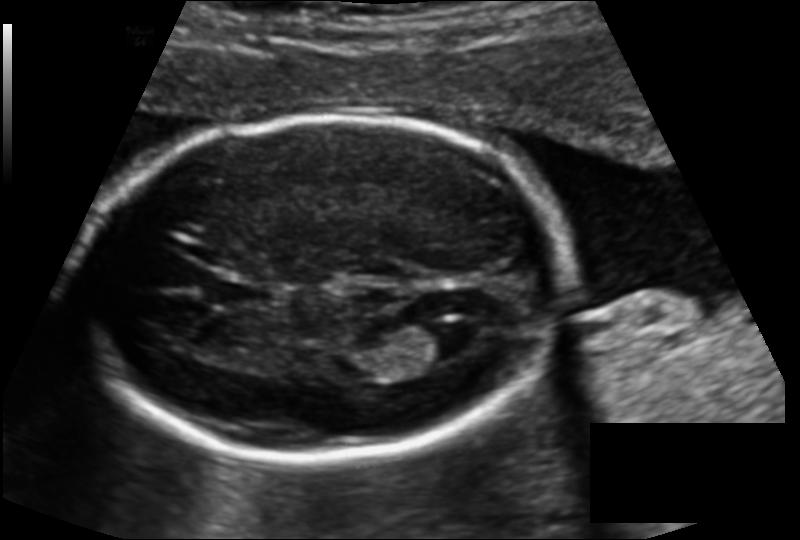
Fetal head ultrasound. Image width: 109.1 mm. Locate the fetal head and, if visible, the cavum septum pellucidum (CSP) and lateral ventricle (LV). Give bounding boxes as [x1,y1,x2,y2].

Head: [74,114,562,462]
CSP: [207,274,272,312]
Lateral ventricle: [407,315,477,367]